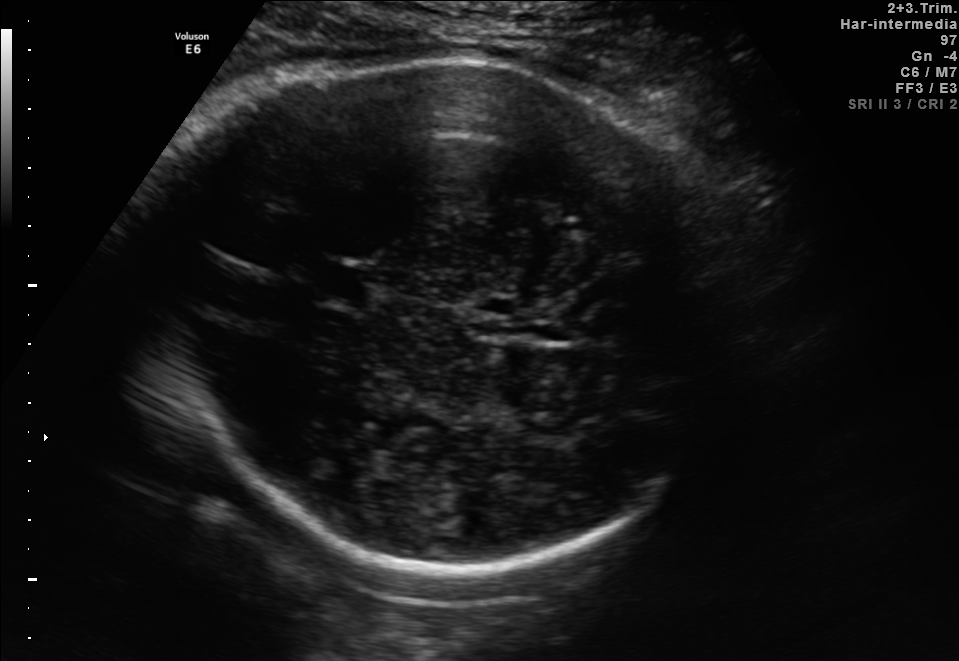
Fetal brain, trans-thalamic plane. Locate the fetal head and, if visible, the cavum septum pellucidum (CSP) and lateral ventricle (LV). Give bounding boxes as [x1,y1,x2,y2].

Head: [126,56,733,573]
CSP: [304,256,375,306]